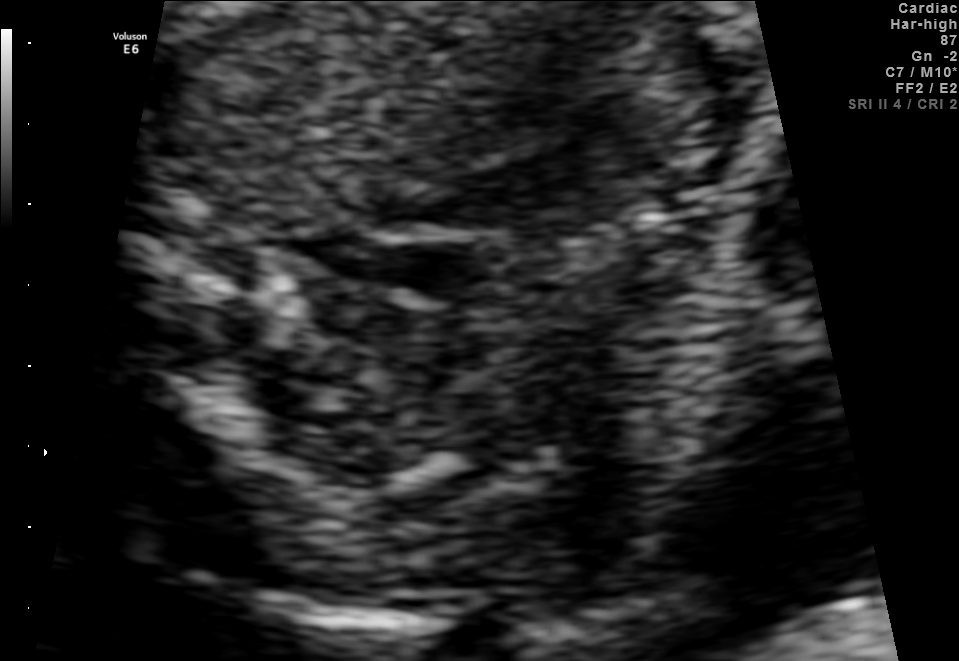
Identify the standard plane in this ultrasound image: fetal abdomen, fetal brain, fetal femur, fetal thorax, maternal cervix, or other. If it's fetal brain and one of the three standard brain planes (trans-thalamic, trans-cerebellum, trans-ventricular), name which.

Other